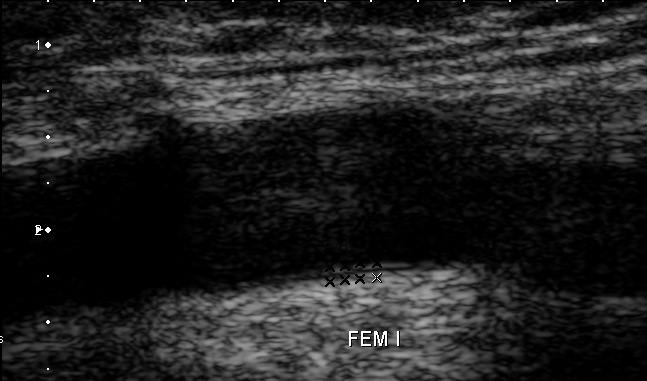
This is a 2D ultrasound frame. Does it show fetal abdomen, fetal brain, fetal femur, fetal thorax, maternal cervix, or other? If it's fetal brain and one of the three standard brain planes (trans-thalamic, trans-cerebellum, trans-ventricular), name which.

Other